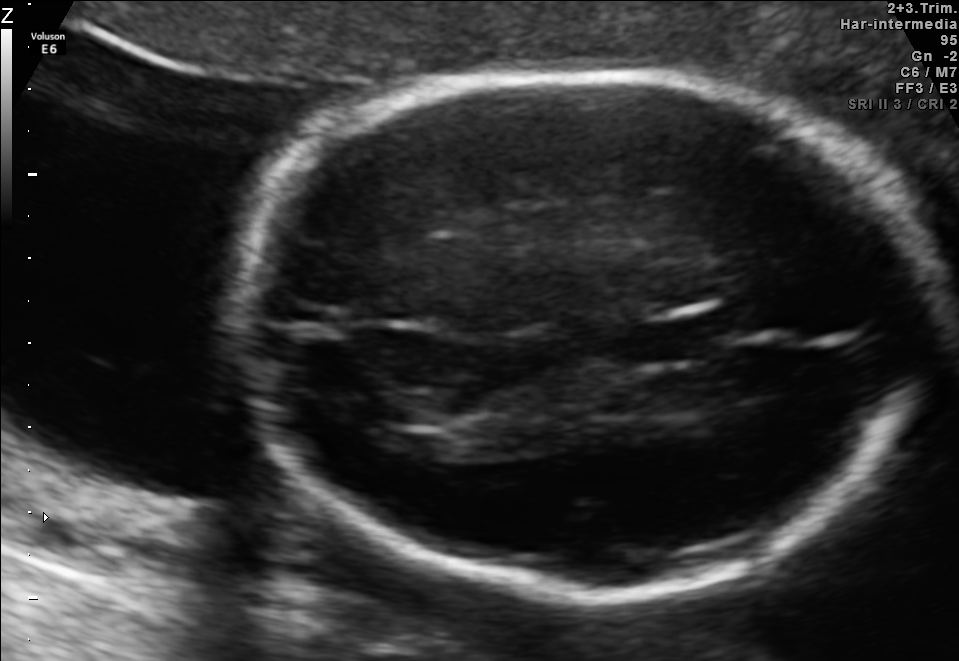
Fetal brain, trans-thalamic plane. Locate the fetal head and, if visible, the cavum septum pellucidum (CSP) and lateral ventricle (LV). Give bounding boxes as [x1,y1,x2,y2].

Head: [250,70,927,595]
CSP: [631,312,725,369]